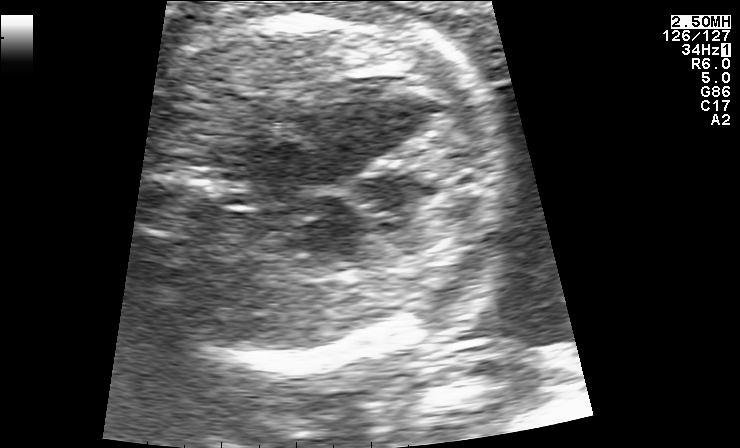
This is a 2D ultrasound frame. Does it show fetal abdomen, fetal brain, fetal femur, fetal thorax, maternal cervix, or other? If it's fetal brain and one of the three standard brain planes (trans-thalamic, trans-cerebellum, trans-ventricular), name which.

Fetal thorax